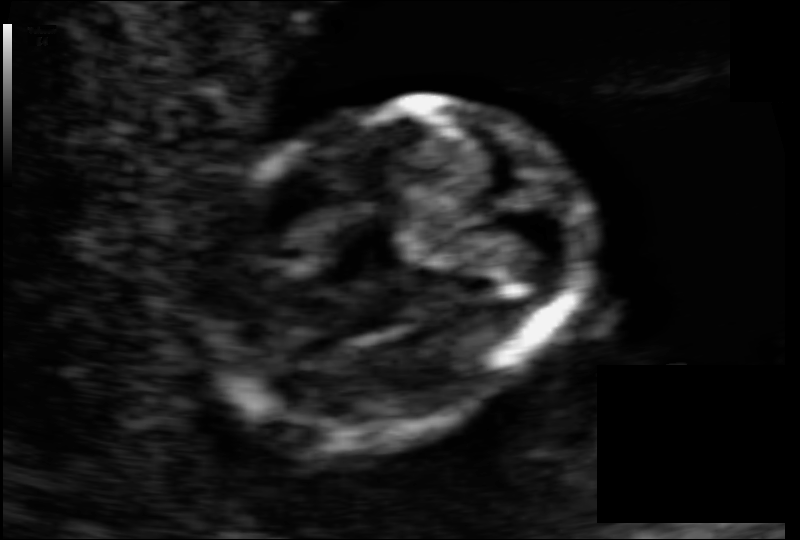
Fetal head ultrasound. Image width: 55.0 mm. Where is the fetal head?

Head bounding box: [206,101,582,444]